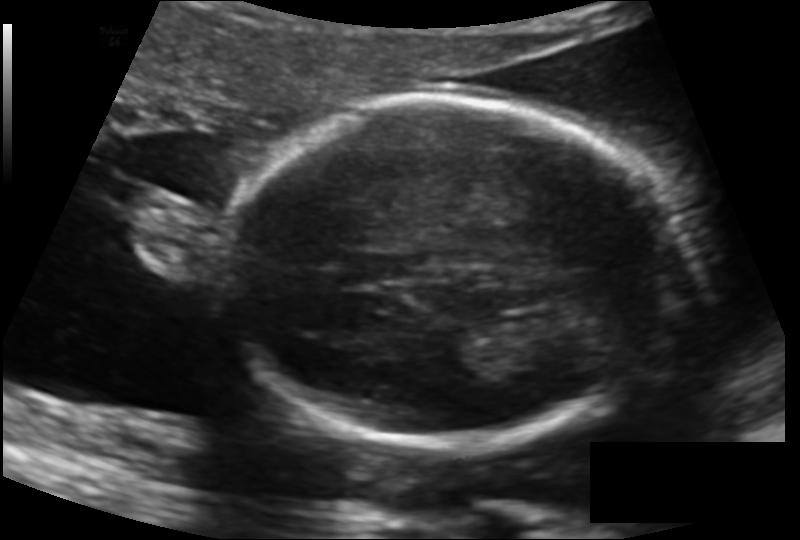
From this fetal ultrasound, estimate the head circumference (image width 111.0 mm).

Head circumference: 177.7 mm.